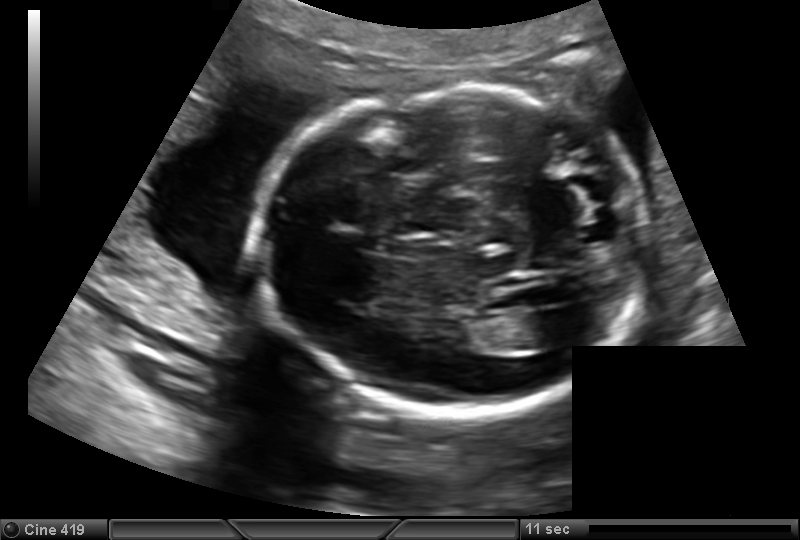
In this fetal head ultrasound, give bounding boxes for the head outline, cavum septum pellucidum (CSP), and lateral ventricle (LV), where visible. Image width: 120.7 mm.

Head: [257,87,647,414]
Lateral ventricle: [515,309,573,351]